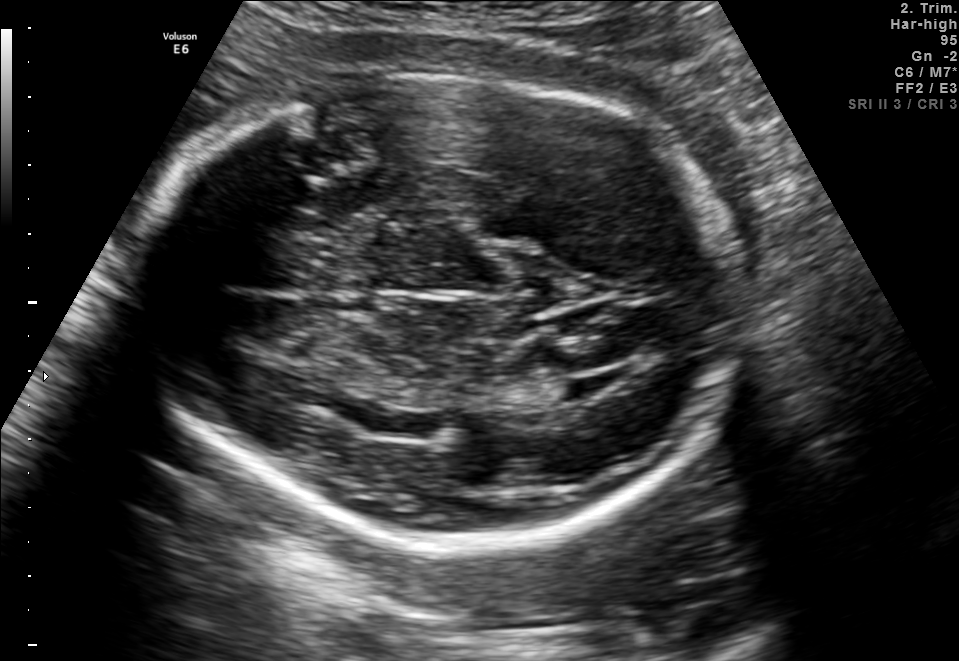
Fetal brain, trans-thalamic plane. Give [x1,y1,x2,y2] bounding boxes for each visible structure among: fetal head, CSP, LV.

Head: [138,78,739,541]
Lateral ventricle: [533,375,592,407]